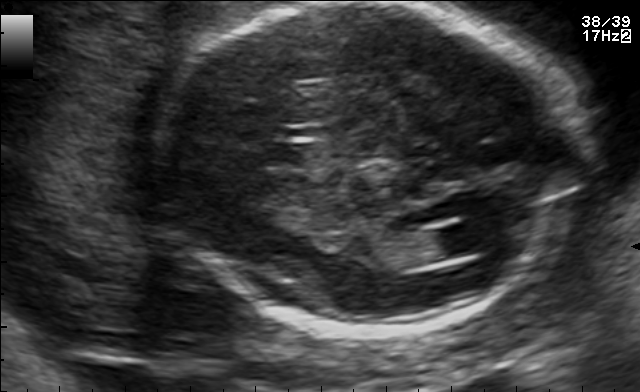
Fetal brain, trans-ventricular plane. Where is the lateral ventricle?

Lateral ventricle bounding box: [423,217,494,262]